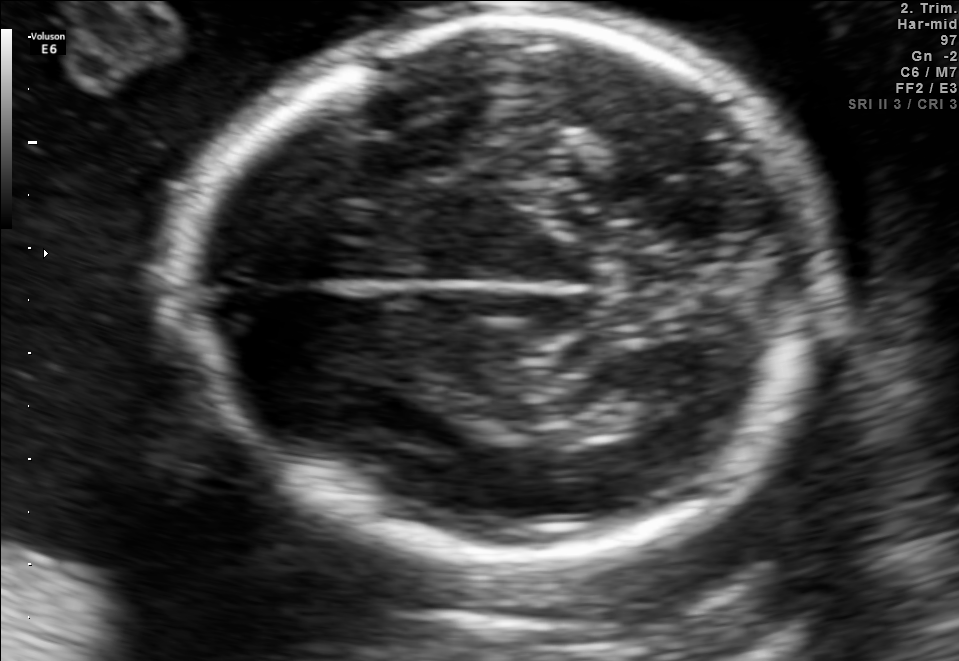
In this fetal brain, trans-thalamic plane, give the bounding box of the fetal head.

[177,17,836,568]